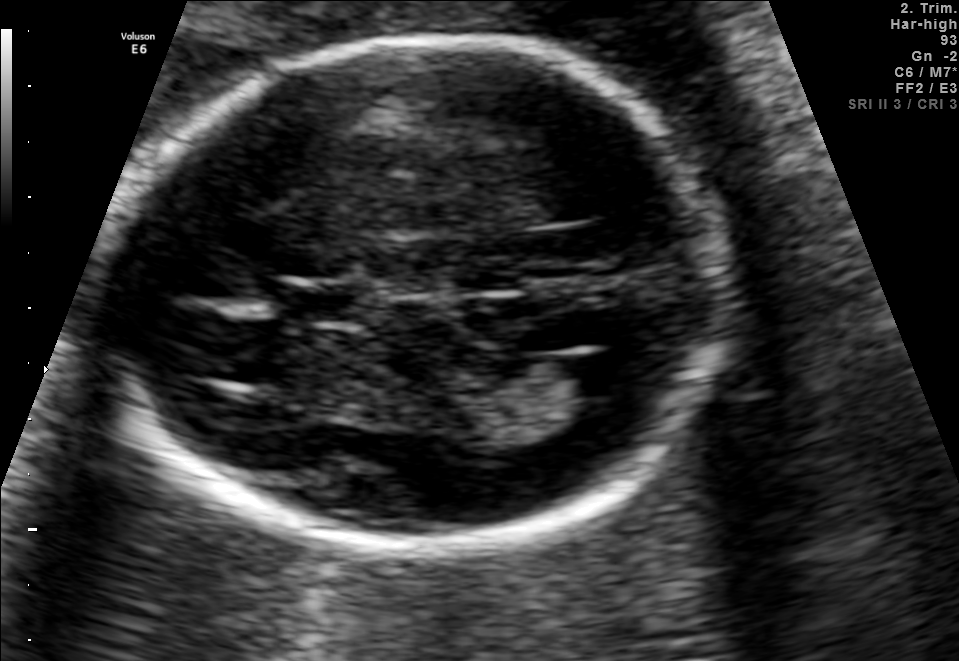
Fetal brain, trans-ventricular plane. Where is the cavum septum pellucidum?

CSP bounding box: [289,286,370,322]